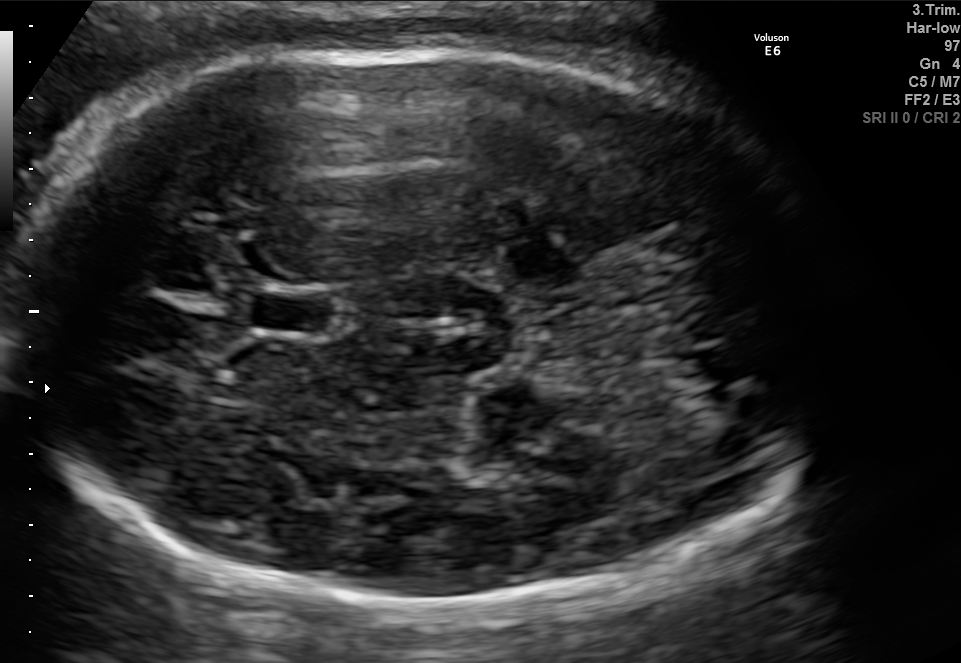
Identify the standard plane in this ultrasound image: fetal abdomen, fetal brain, fetal femur, fetal thorax, maternal cervix, or other. If it's fetal brain and one of the three standard brain planes (trans-thalamic, trans-cerebellum, trans-ventricular), name which.

Fetal brain (trans-thalamic plane)